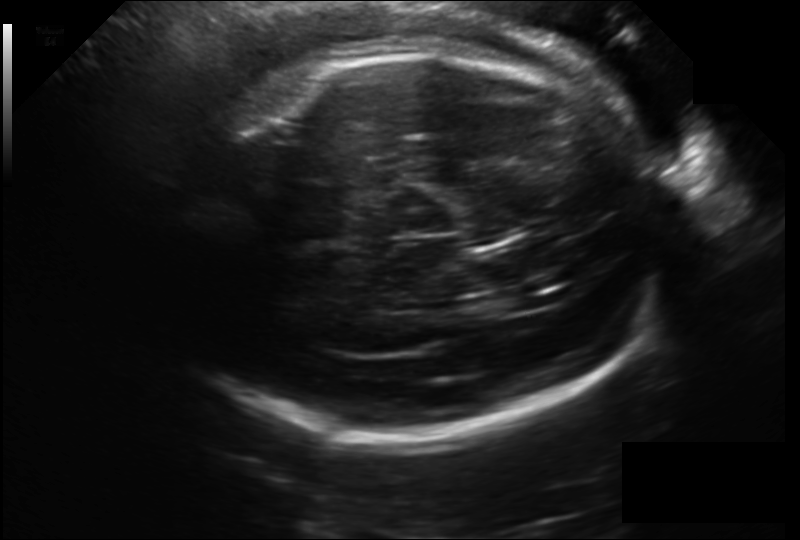
Fetal head ultrasound. Image width: 162.0 mm. Give [x1,y1,x2,y2] bounding boxes for each visible structure among: fetal head, CSP, LV.

Head: [149,47,669,438]